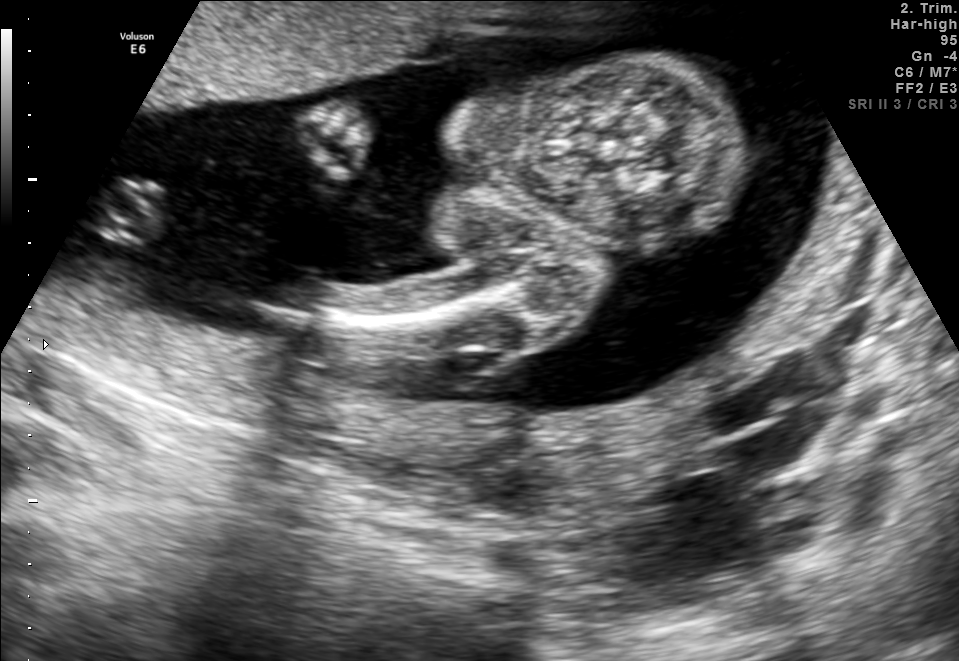
Classify this ultrasound image as one of these — fetal abdomen, fetal brain, fetal femur, fetal thorax, maternal cervix, or other. If it's fetal brain and one of the three standard brain planes (trans-thalamic, trans-cerebellum, trans-ventricular), name which.

Other